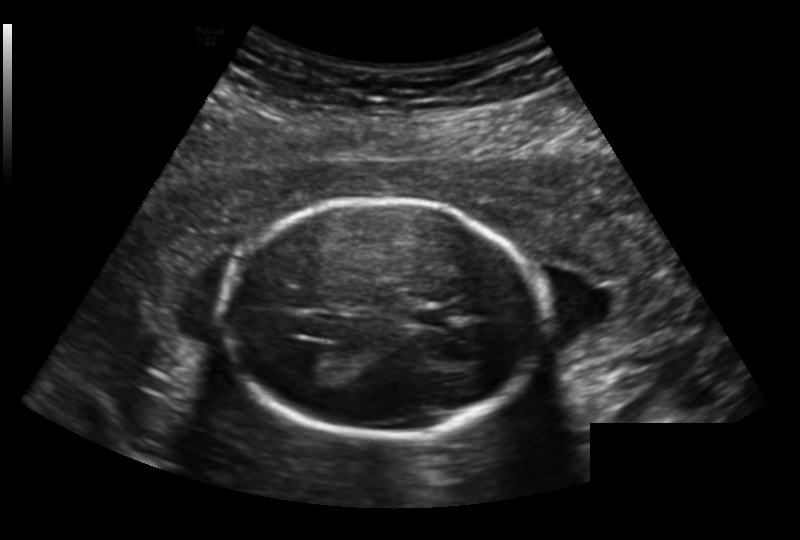
Fetal head ultrasound. Image width: 152.4 mm. Locate the fetal head.

Head: [226,203,551,435]